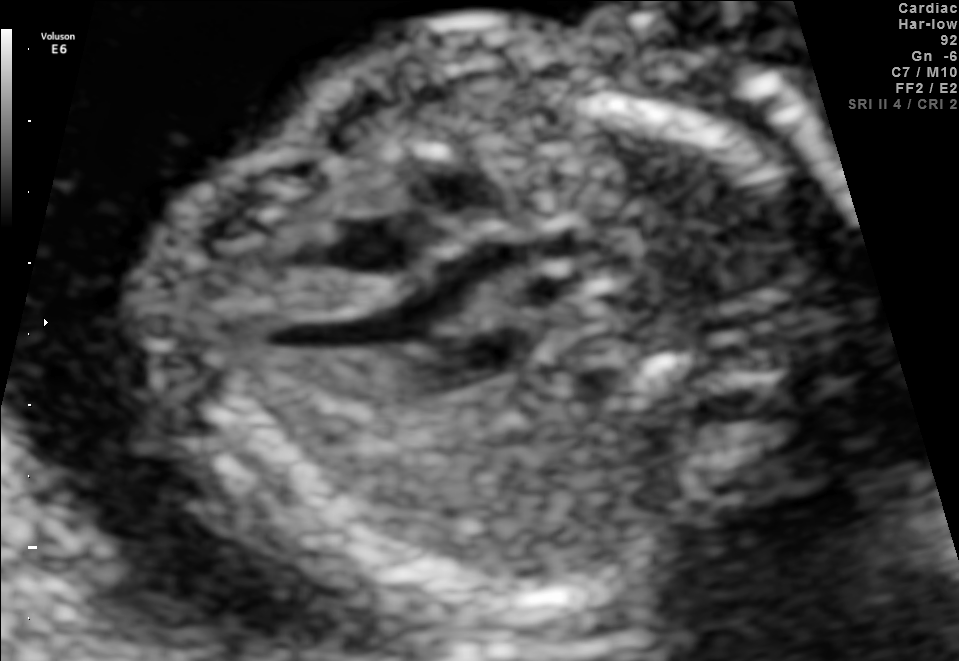
Which standard ultrasound plane is shown: fetal abdomen, fetal brain, fetal femur, fetal thorax, maternal cervix, or other? If it's fetal brain and one of the three standard brain planes (trans-thalamic, trans-cerebellum, trans-ventricular), name which.

Other